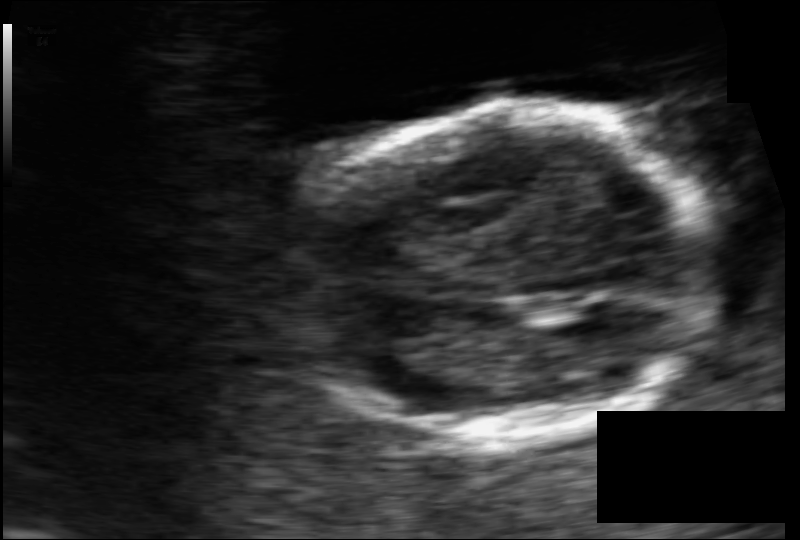
Fetal head ultrasound. Image width: 67.0 mm. Give [x1,y1,x2,y2] bounding boxes for each visible structure among: fetal head, CSP, LV.

Head: [291,105,719,440]